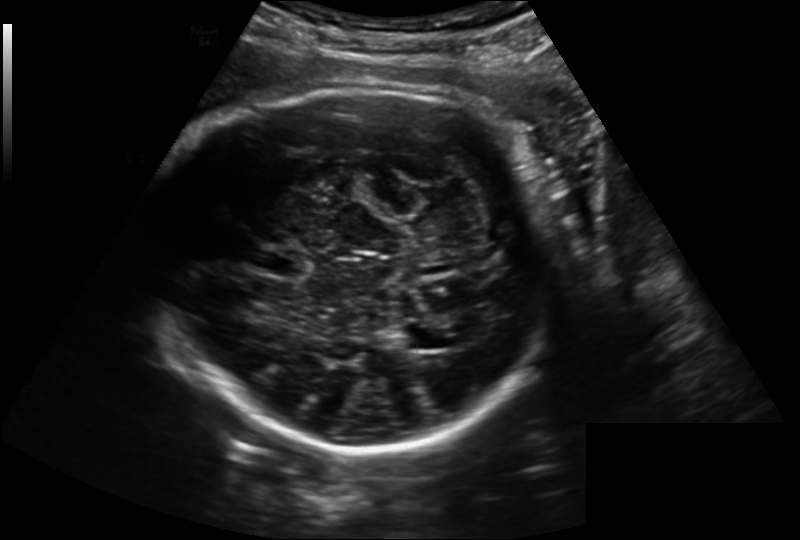
What is the fetal head circumference? Image width is 177.2 mm.

281.3 mm